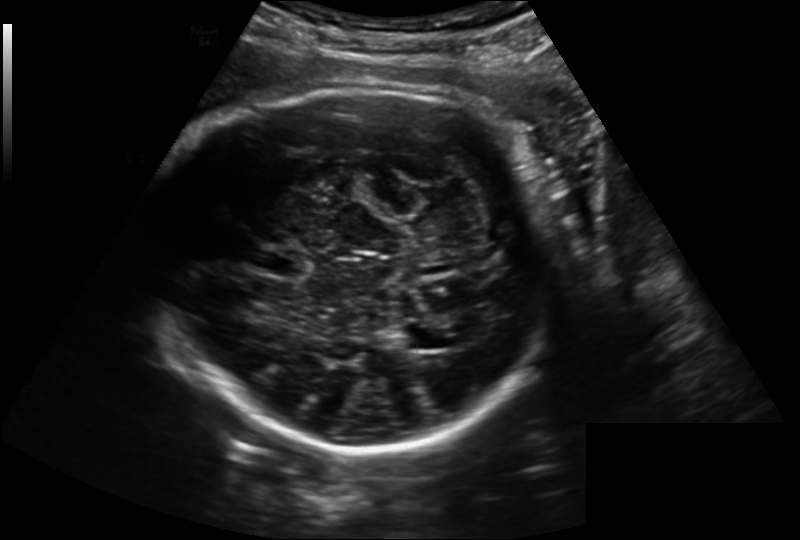
Fetal head ultrasound. Image width: 177.2 mm. Where is the lateral ventricle?

Lateral ventricle bounding box: [398,327,439,349]